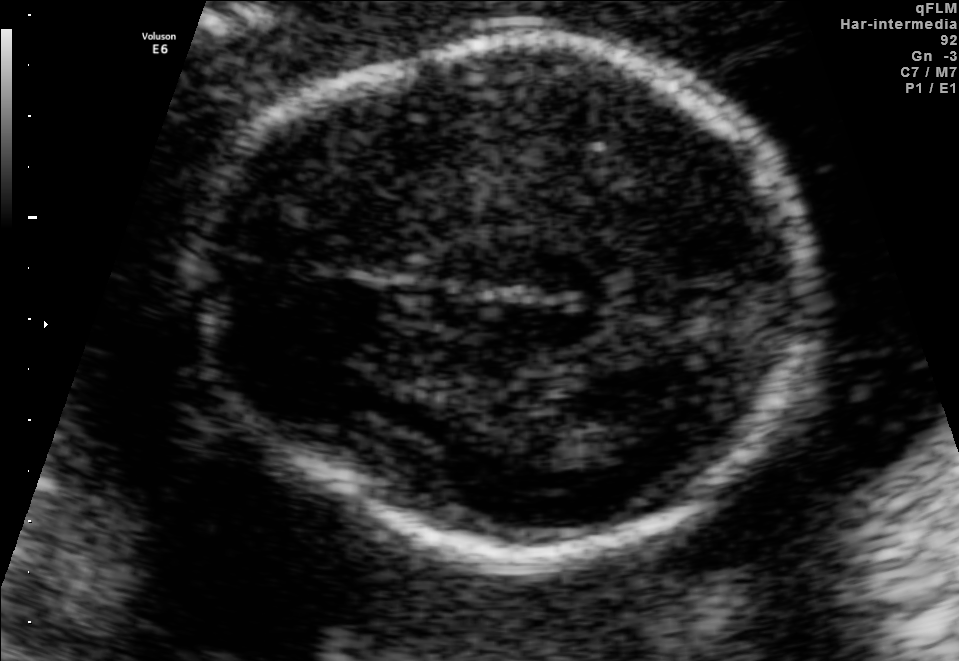
Fetal brain, trans-thalamic plane. Locate the lateral ventricle.

Lateral ventricle: [513,406,639,473]